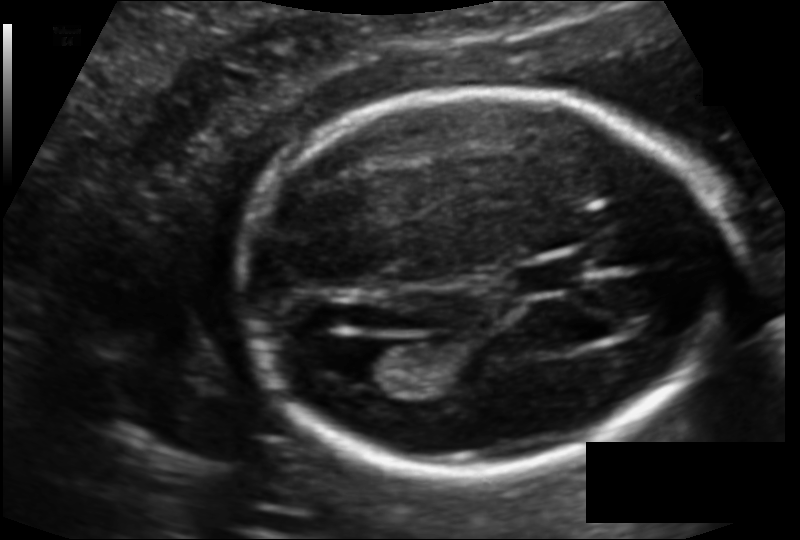
Estimate the fetal head circumference from this 2D ultrasound. Image width: 96.9 mm.

Head circumference: 169.5 mm.